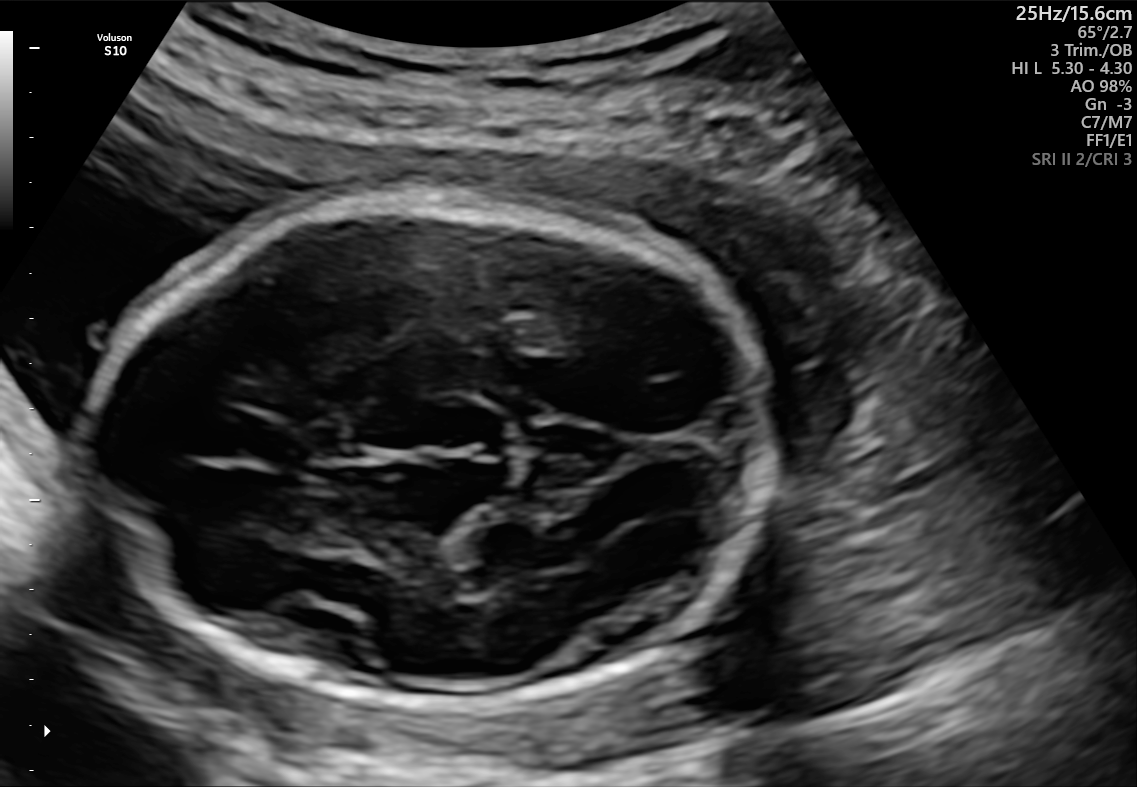
Fetal brain, trans-thalamic plane. Locate the fetal head and, if visible, the cavum septum pellucidum (CSP) and lateral ventricle (LV). Give bounding boxes as [x1,y1,x2,y2].

Head: [88,193,772,704]